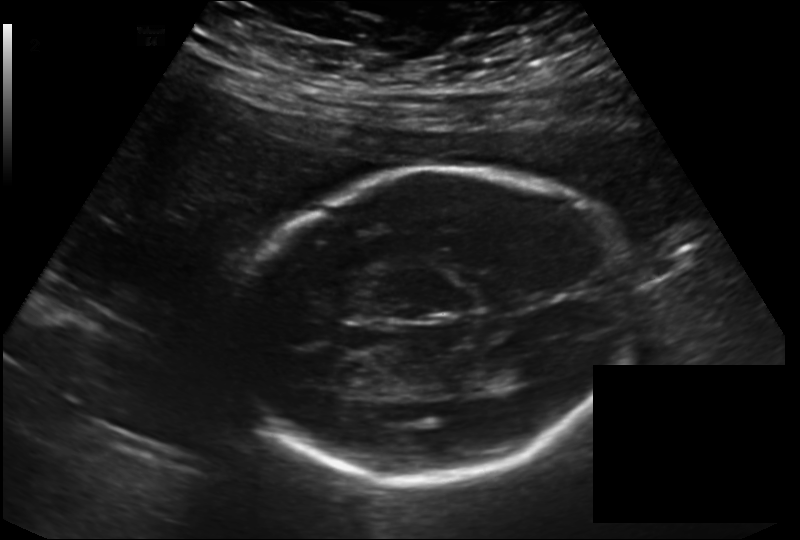
Fetal head ultrasound. Image width: 158.6 mm. Locate the fetal head and, if visible, the cavum septum pellucidum (CSP) and lateral ventricle (LV). Give bounding boxes as [x1,y1,x2,y2].

Head: [239,167,633,483]